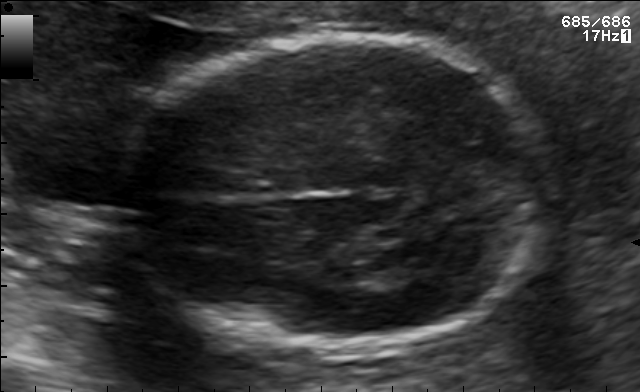
In this fetal brain, trans-thalamic plane, give the bounding box of the fetal head.

[123,35,547,355]